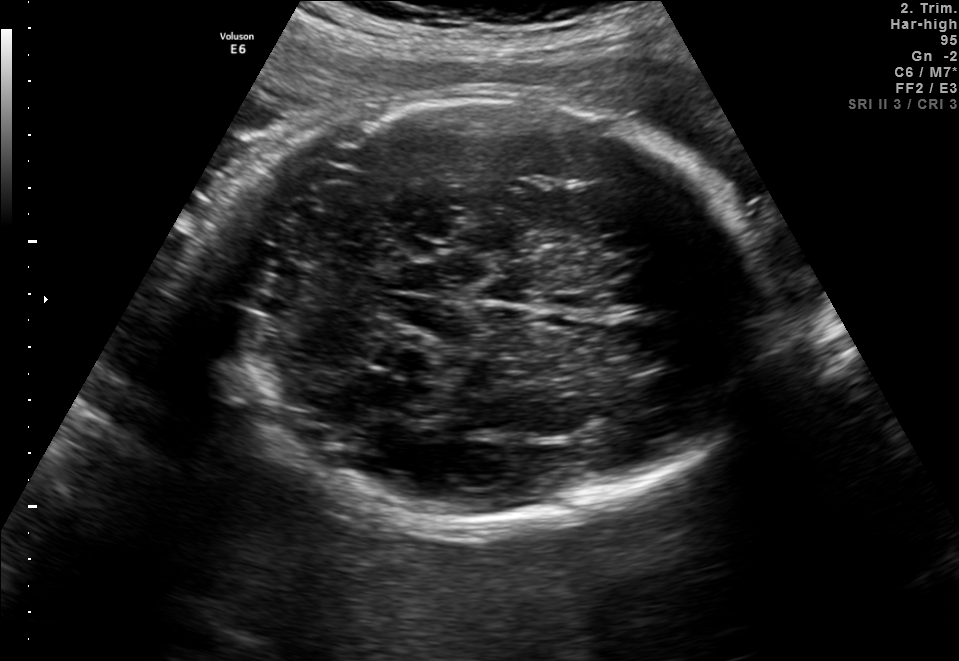
Fetal brain, trans-cerebellum plane. Give [x1,y1,x2,y2] bounding boxes for each visible structure among: fetal head, CSP, LV.

Head: [222,98,753,523]